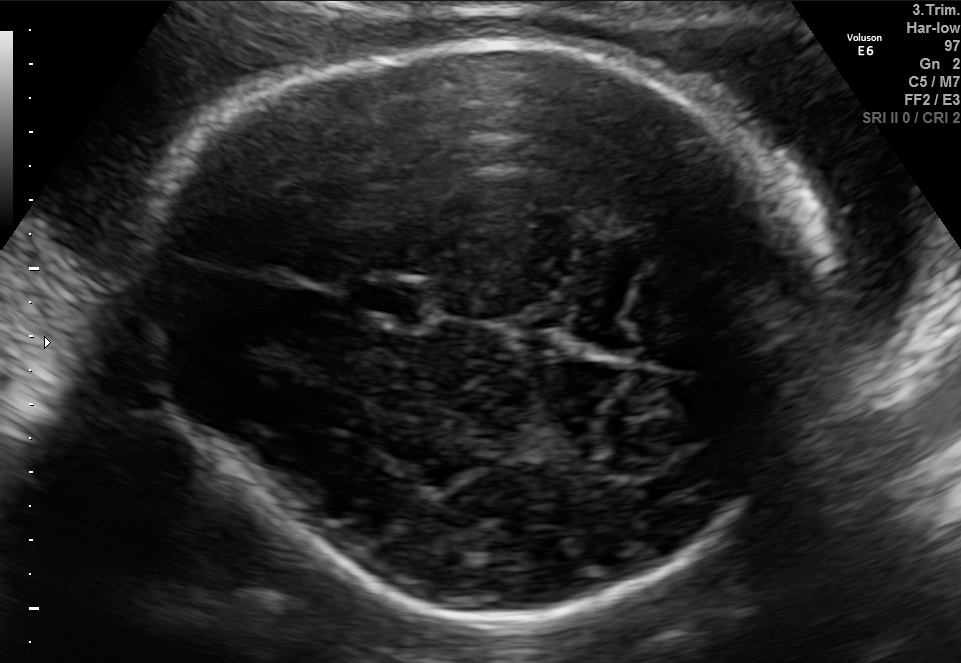
Fetal brain, trans-thalamic plane. Locate the fetal head and, if visible, the cavum septum pellucidum (CSP) and lateral ventricle (LV). Give bounding boxes as [x1,y1,x2,y2].

Head: [134,33,827,628]
CSP: [354,277,427,328]